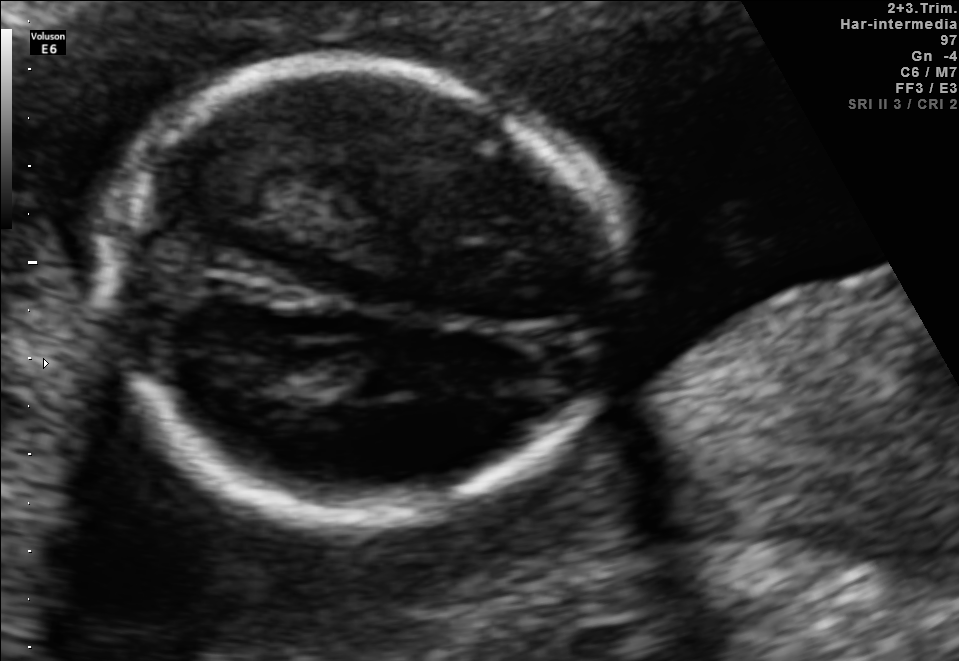
Which standard ultrasound plane is shown: fetal abdomen, fetal brain, fetal femur, fetal thorax, maternal cervix, or other? If it's fetal brain and one of the three standard brain planes (trans-thalamic, trans-cerebellum, trans-ventricular), name which.

Fetal brain (trans-thalamic plane)